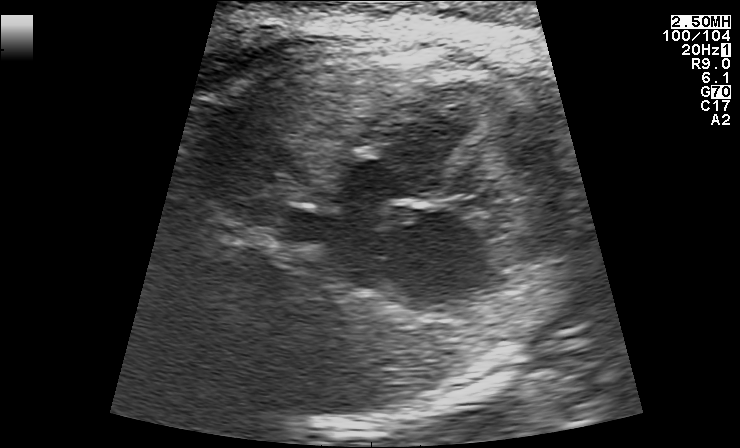
Identify the standard plane in this ultrasound image: fetal abdomen, fetal brain, fetal femur, fetal thorax, maternal cervix, or other. If it's fetal brain and one of the three standard brain planes (trans-thalamic, trans-cerebellum, trans-ventricular), name which.

Fetal thorax